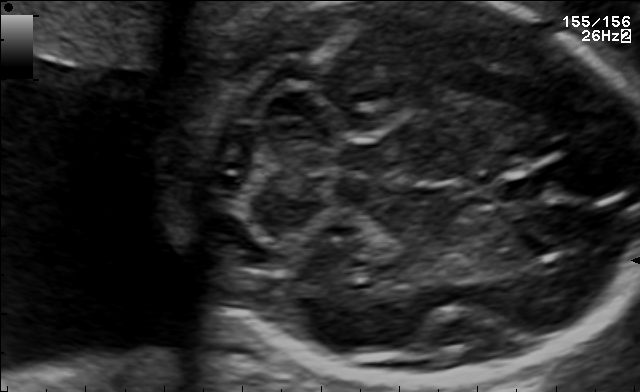
Fetal brain, trans-cerebellum plane. Locate the fetal head.

Head: [180,2,639,381]